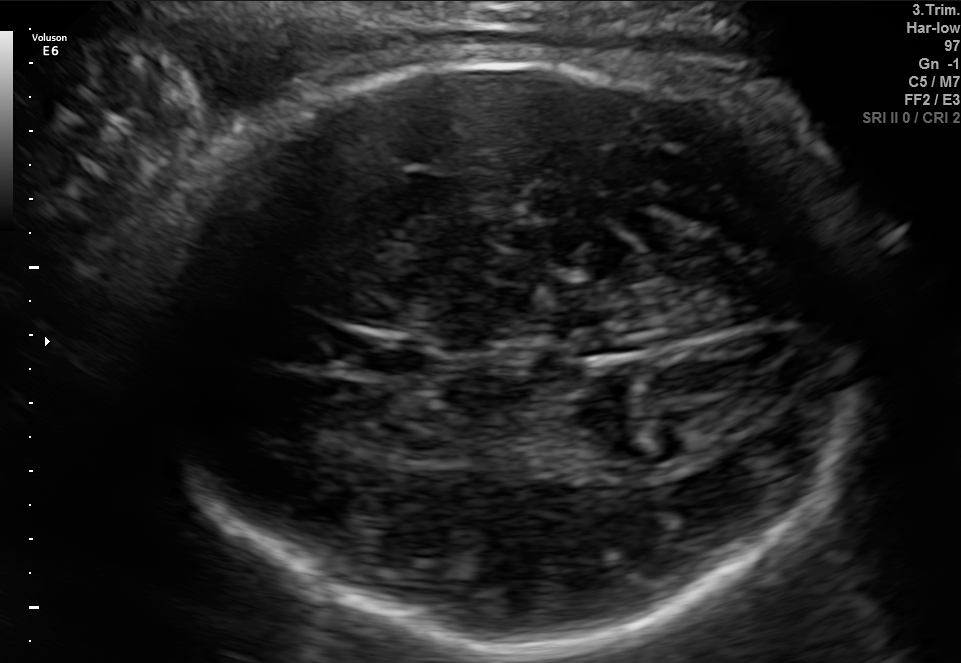
Fetal brain, trans-thalamic plane. Where is the cavum septum pellucidum?

CSP bounding box: [334,329,431,385]